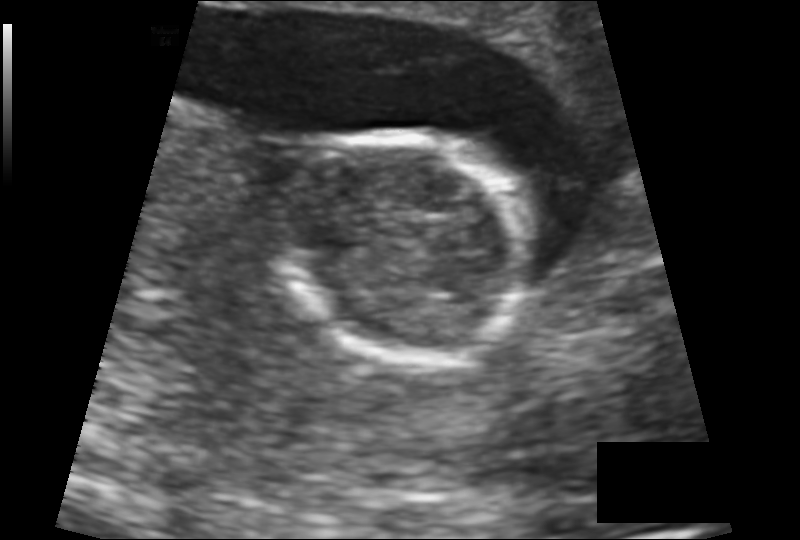
Fetal head ultrasound. Image width: 109.7 mm. Locate the fetal head.

Head: [273,133,532,361]